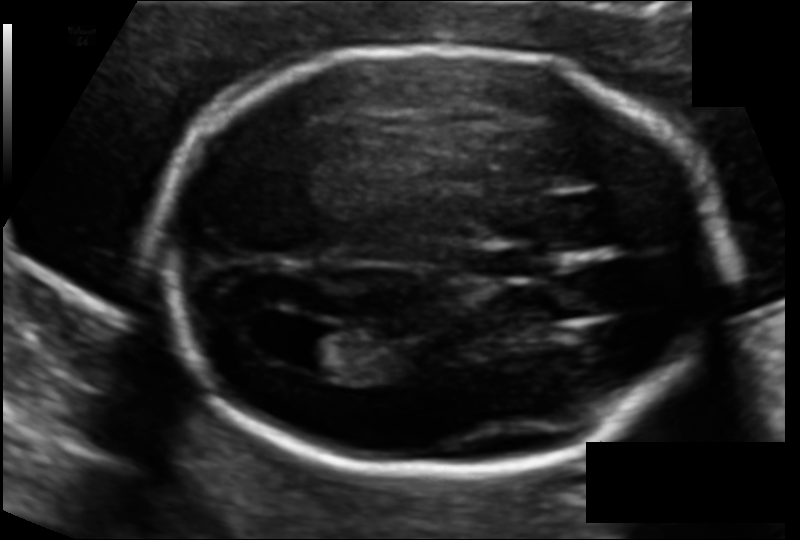
Fetal head ultrasound. Image width: 89.4 mm. Locate the cavum septum pellucidum.

CSP: [467,247,539,280]